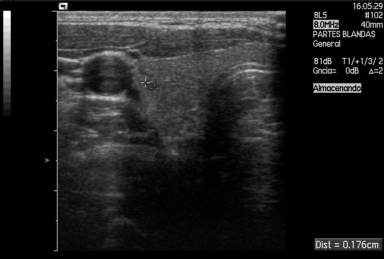
This is a 2D ultrasound frame. Does it show fetal abdomen, fetal brain, fetal femur, fetal thorax, maternal cervix, or other? If it's fetal brain and one of the three standard brain planes (trans-thalamic, trans-cerebellum, trans-ventricular), name which.

Other